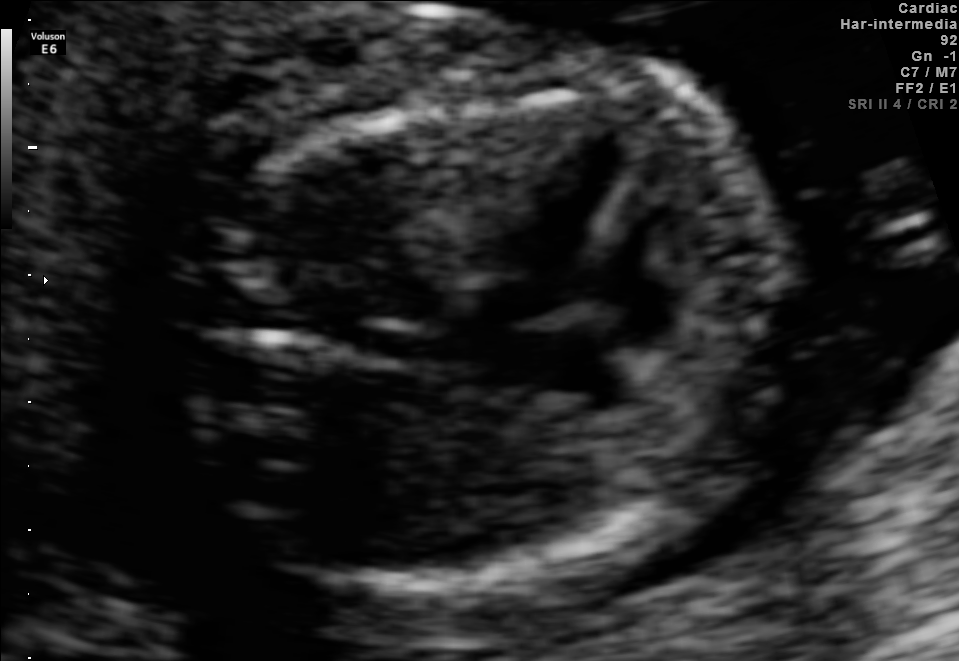
Classify this ultrasound image as one of these — fetal abdomen, fetal brain, fetal femur, fetal thorax, maternal cervix, or other. If it's fetal brain and one of the three standard brain planes (trans-thalamic, trans-cerebellum, trans-ventricular), name which.

Fetal thorax